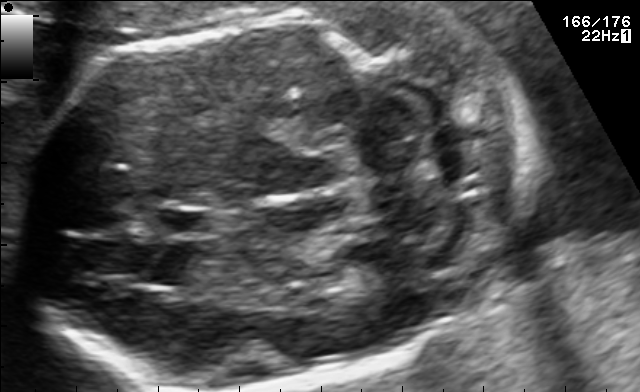
Fetal brain, trans-cerebellum plane. Locate the fetal head.

Head: [18,5,539,388]